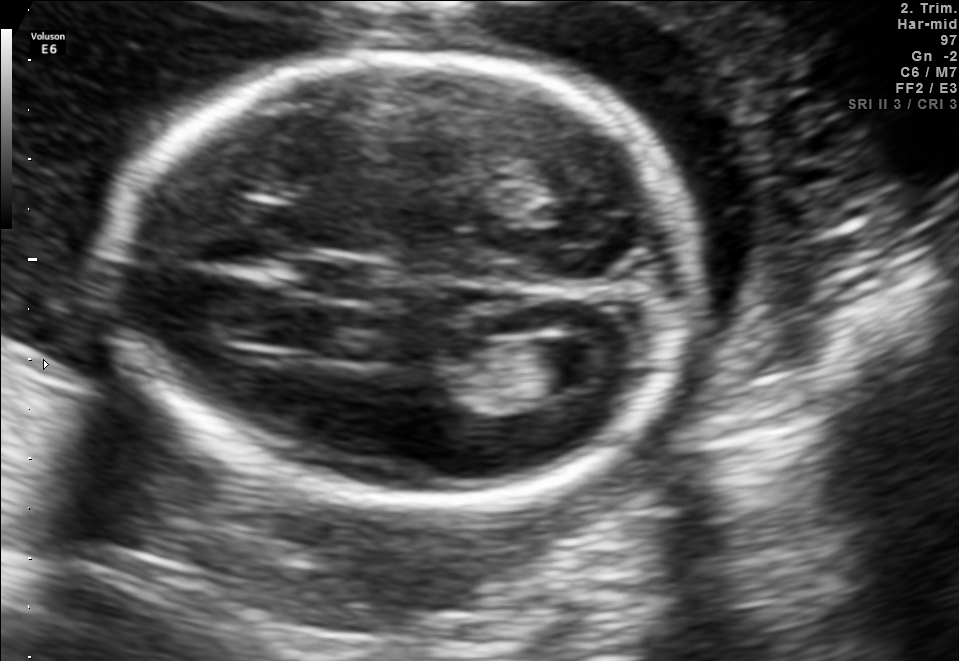
In this fetal brain, trans-ventricular plane, give bounding boxes for the head outline, cavum septum pellucidum (CSP), and lateral ventricle (LV), where visible.

Head: [94,44,711,521]
CSP: [293,257,374,302]
Lateral ventricle: [538,334,619,389]